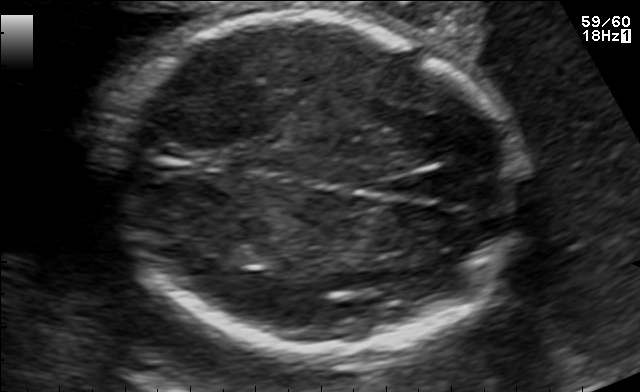
Fetal brain, trans-thalamic plane. Where is the fetal head?

Head bounding box: [105,14,523,352]